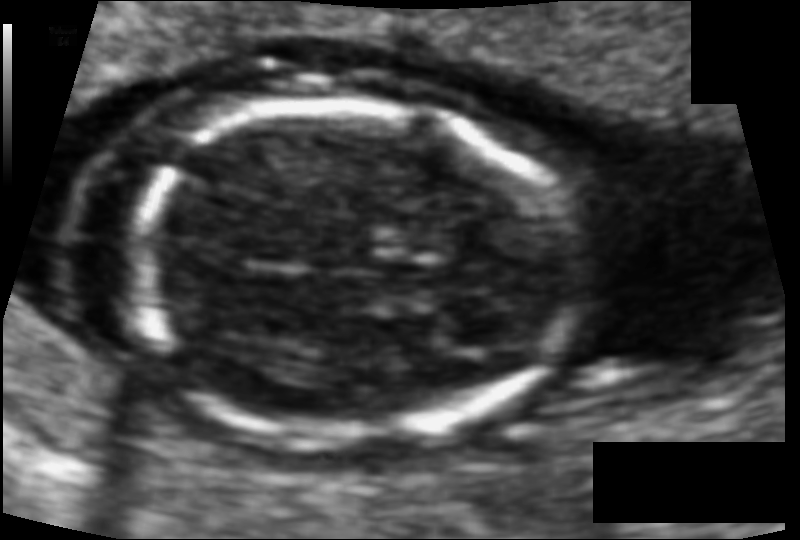
Estimate the fetal head circumference from this 2D ultrasound. Image width: 65.1 mm.

Head circumference: 105.0 mm.